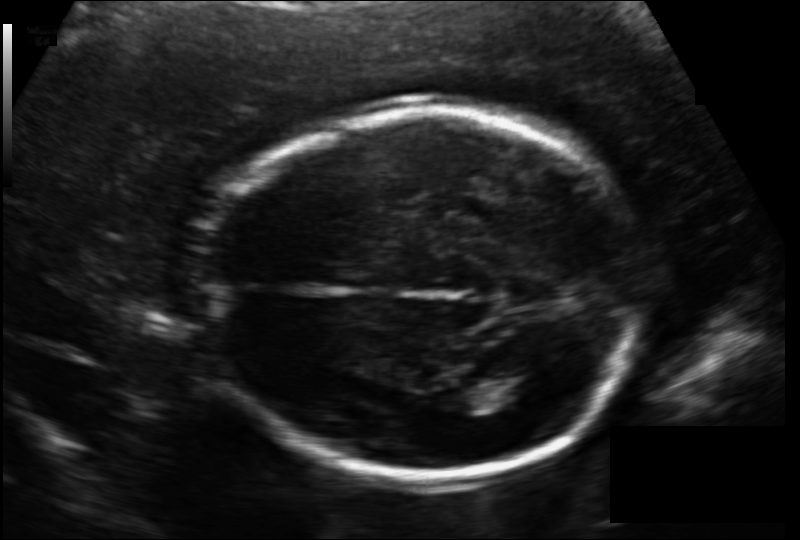
Estimate the fetal head circumference from this 2D ultrasound.

Head circumference: 177.0 mm (image width 106.6 mm).